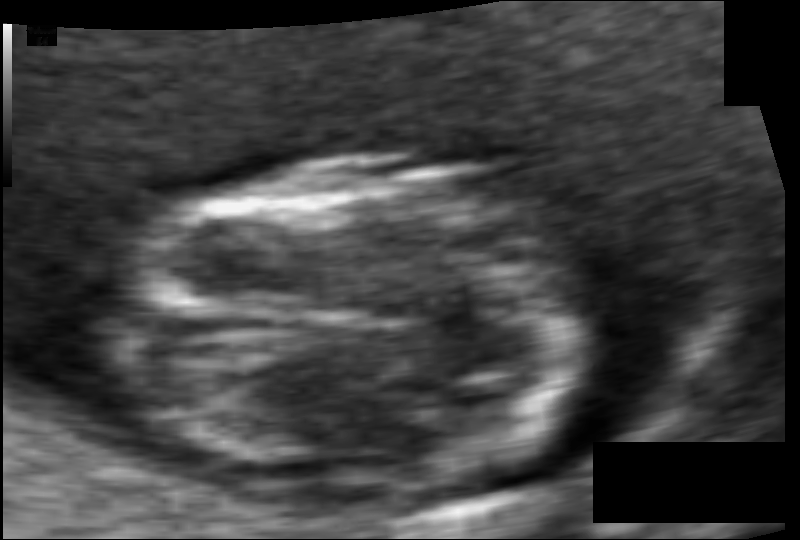
From this fetal ultrasound, estimate the head circumference (image width 39.5 mm).

Head circumference: 65.8 mm.